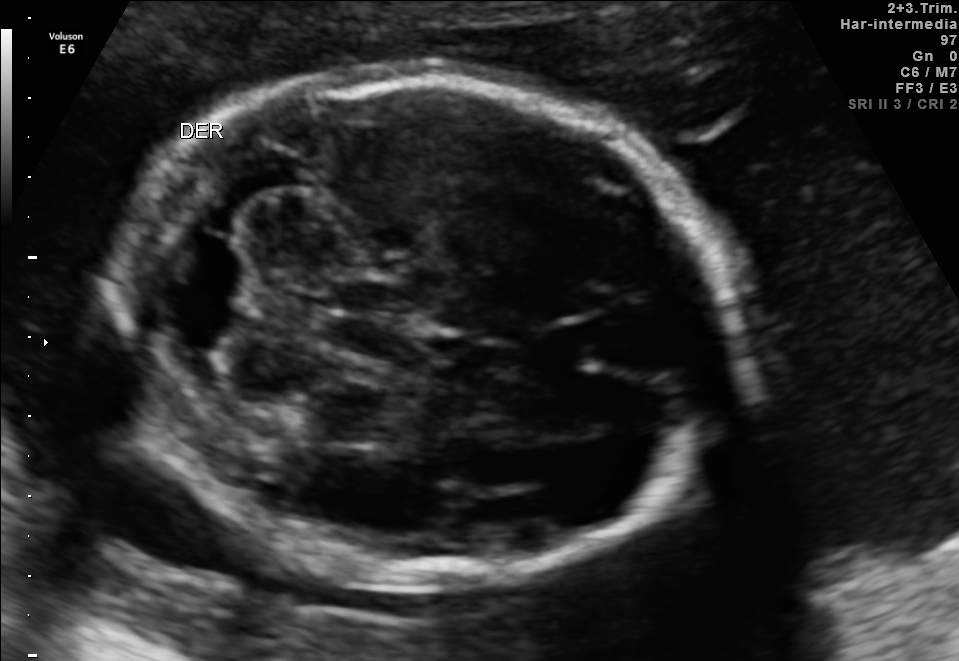
Fetal brain, trans-cerebellum plane. Give [x1,y1,x2,y2] bounding boxes for each visible structure among: fetal head, CSP, LV.

Head: [115,73,734,578]